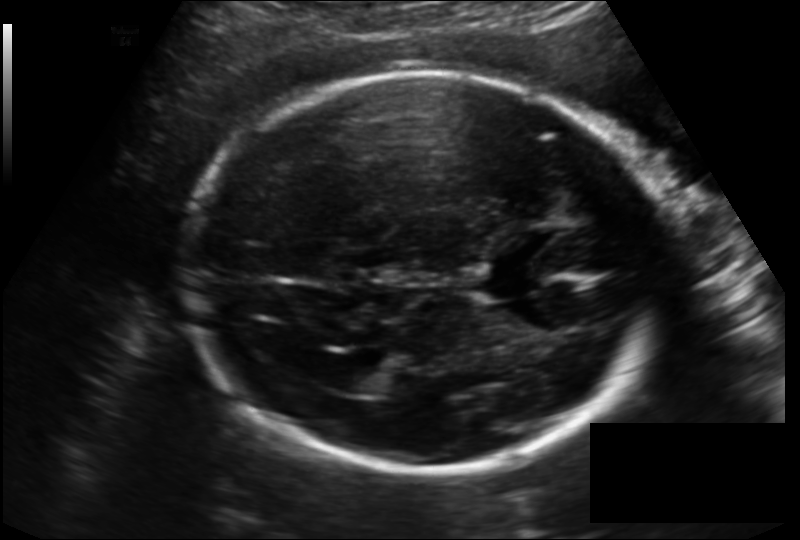
Fetal head ultrasound. Image width: 133.1 mm. Locate the lateral ventricle.

Lateral ventricle: [333,363,385,396]